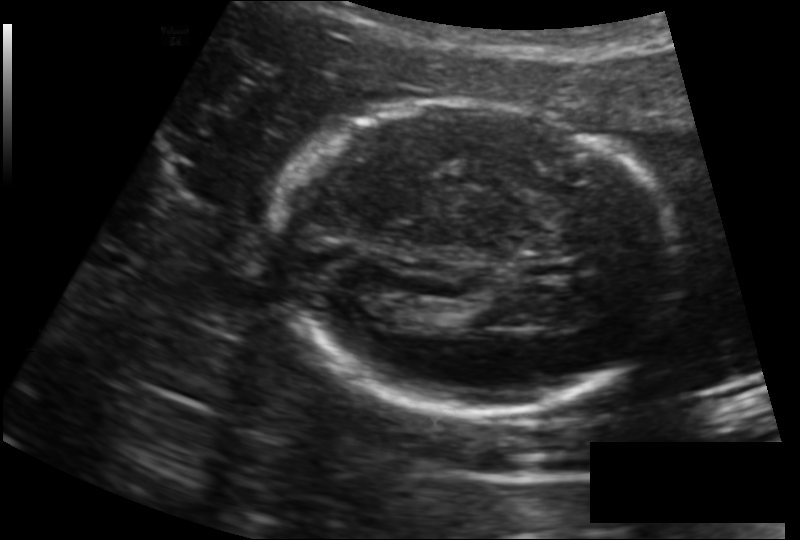
In this fetal head ultrasound, give the bounding box of the fetal head. Image width: 125.2 mm.

[275,105,673,413]